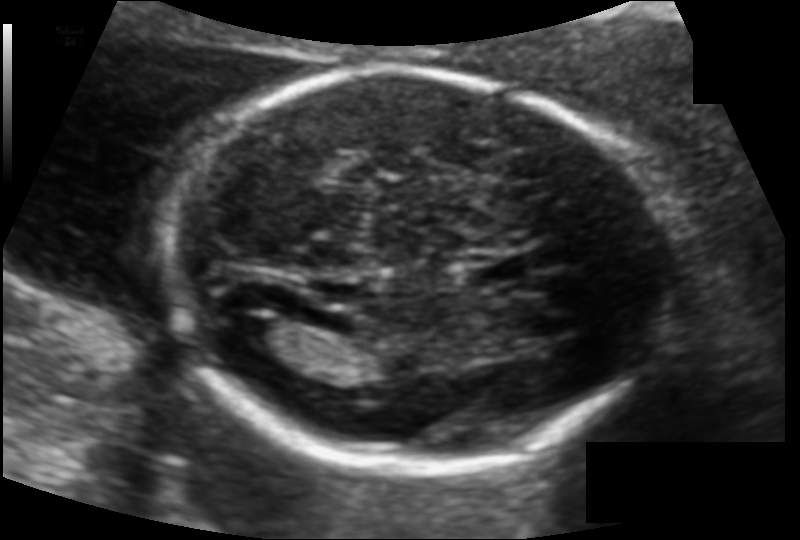
In this fetal head ultrasound, give bounding boxes for the head outline, cavum septum pellucidum (CSP), and lateral ventricle (LV), where visible. Image width: 91.9 mm.

Head: [164,70,666,465]
CSP: [465,249,534,295]
Lateral ventricle: [227,314,285,350]